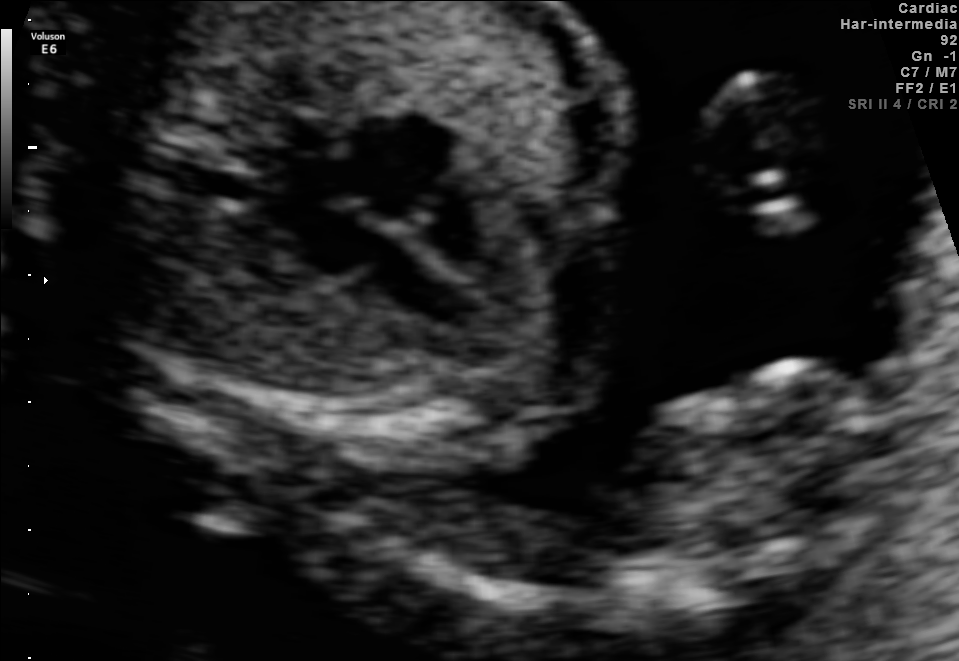
Identify the standard plane in this ultrasound image: fetal abdomen, fetal brain, fetal femur, fetal thorax, maternal cervix, or other. If it's fetal brain and one of the three standard brain planes (trans-thalamic, trans-cerebellum, trans-ventricular), name which.

Fetal thorax